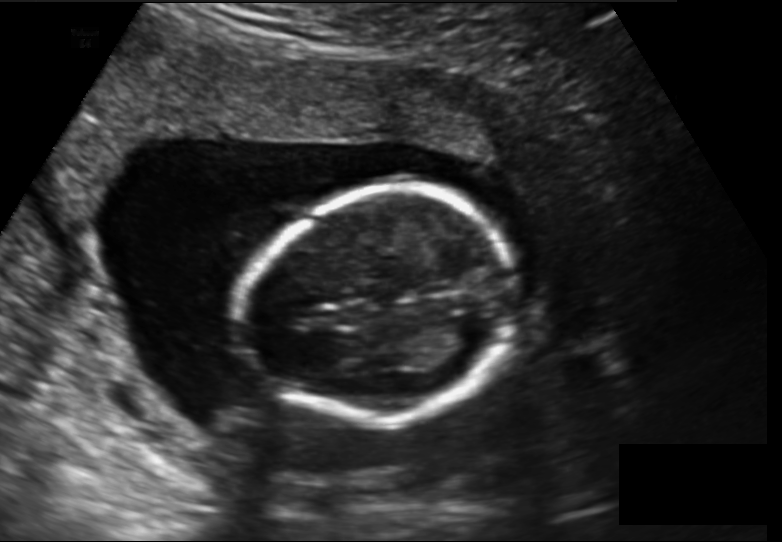
What is the fetal head circumference? Image width is 122.9 mm.

131.1 mm